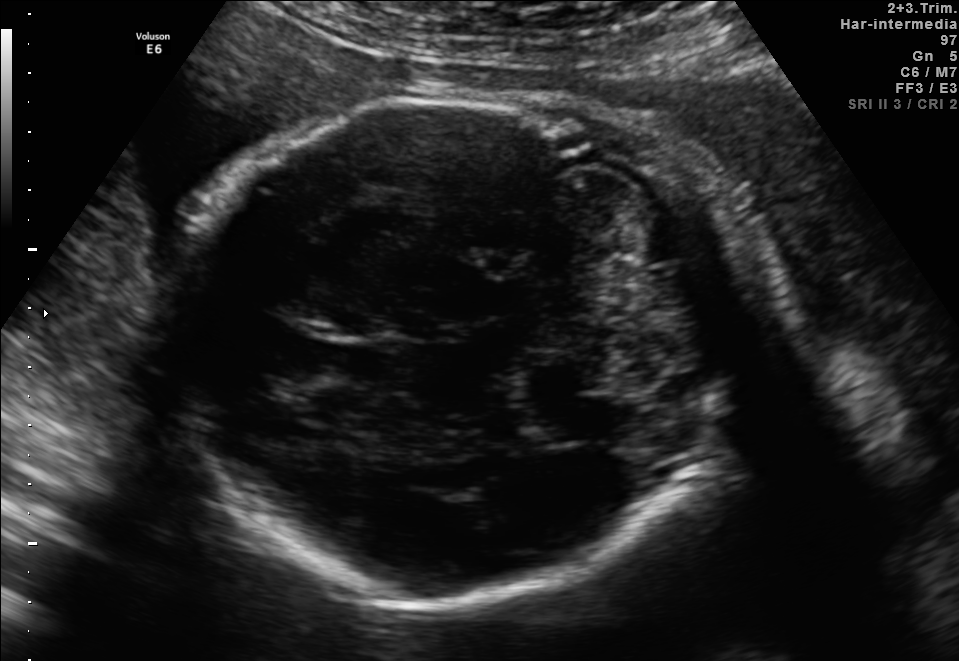
Fetal brain, trans-cerebellum plane. Where is the fetal head?

Head bounding box: [166,91,777,596]